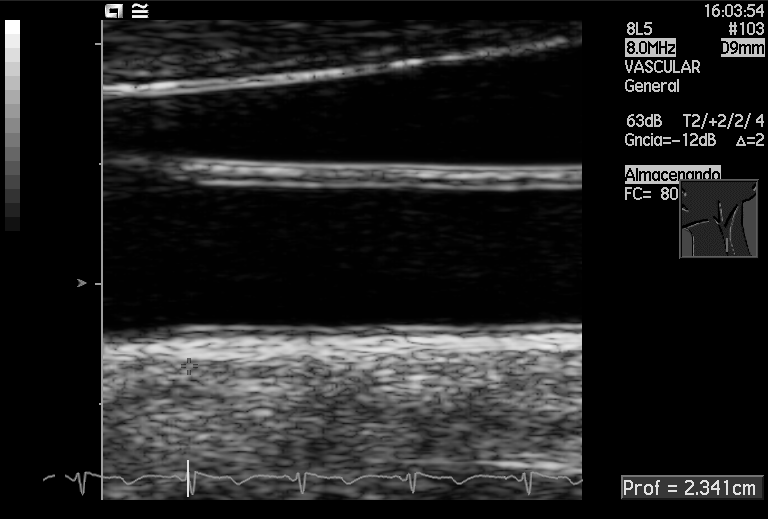
Identify the standard plane in this ultrasound image: fetal abdomen, fetal brain, fetal femur, fetal thorax, maternal cervix, or other. If it's fetal brain and one of the three standard brain planes (trans-thalamic, trans-cerebellum, trans-ventricular), name which.

Other